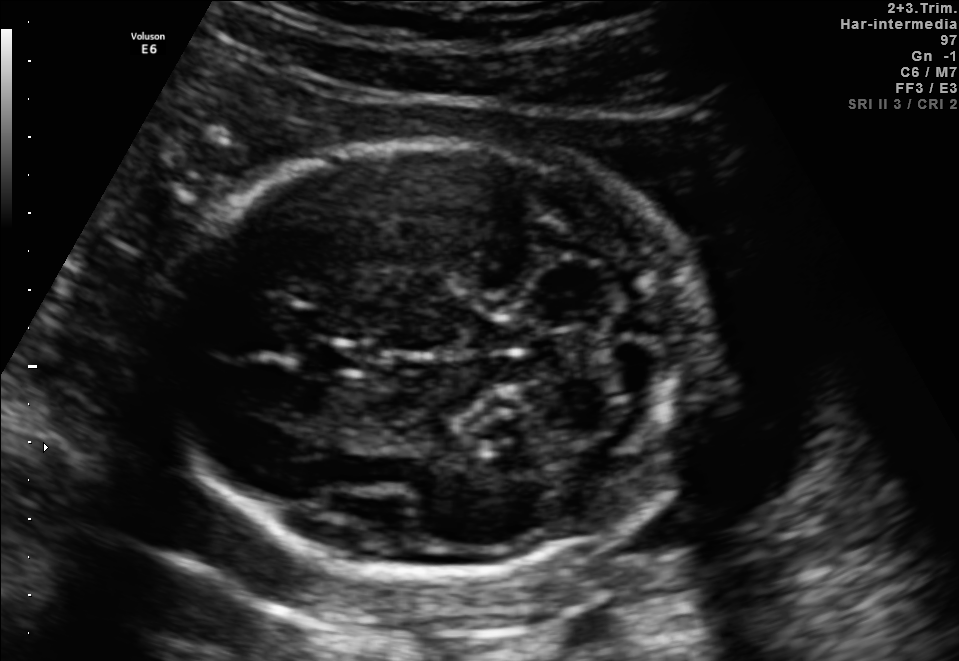
Fetal brain, trans-cerebellum plane. Where is the cavum septum pellucidum?

CSP bounding box: [304,337,361,377]